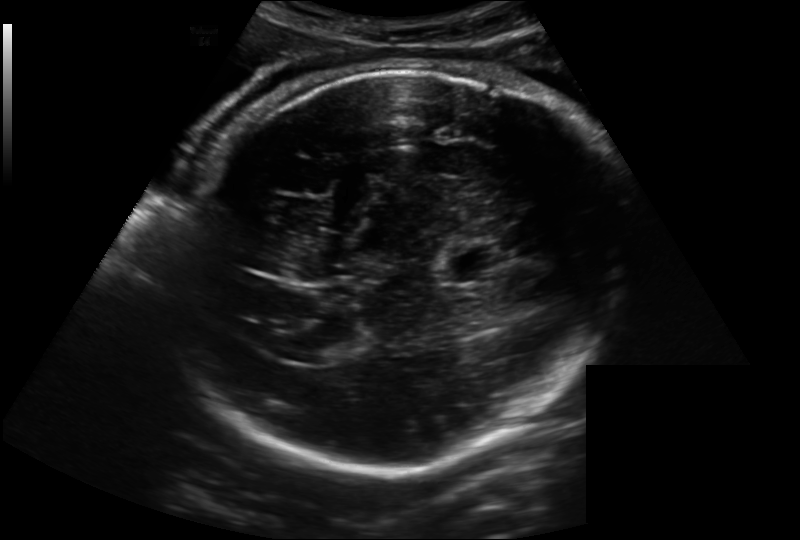
What is the fetal head circumference? Image width is 177.2 mm.

299.1 mm